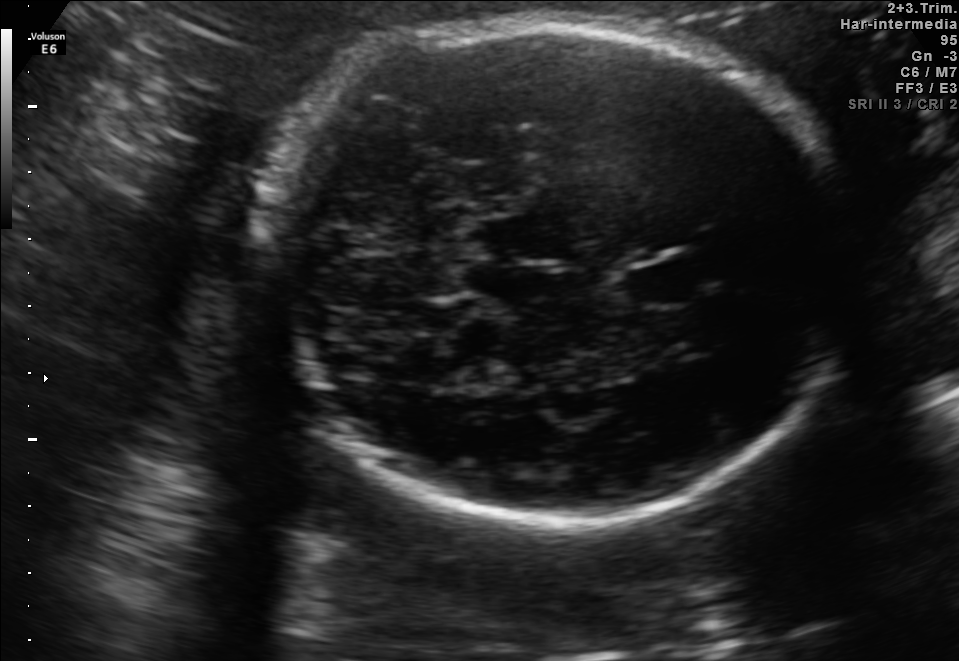
Fetal brain, trans-cerebellum plane. Locate the cavum septum pellucidum.

CSP: [623,247,711,316]